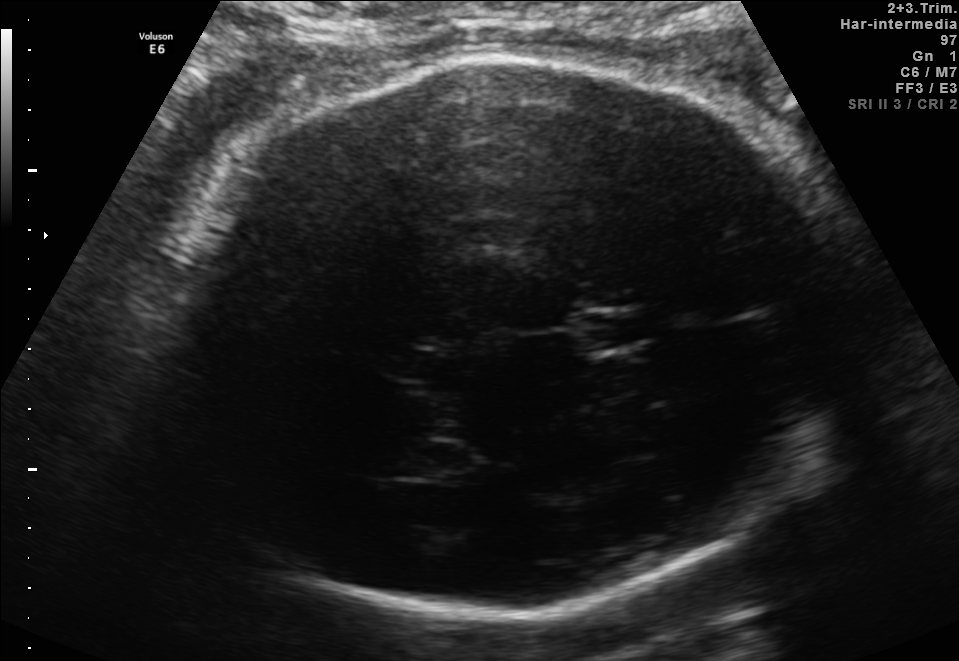
Fetal brain, trans-thalamic plane. Give [x1,y1,x2,y2] bounding boxes for each visible structure among: fetal head, CSP, LV.

Head: [154,55,851,612]
CSP: [579,307,663,352]
Lateral ventricle: [380,442,465,479]